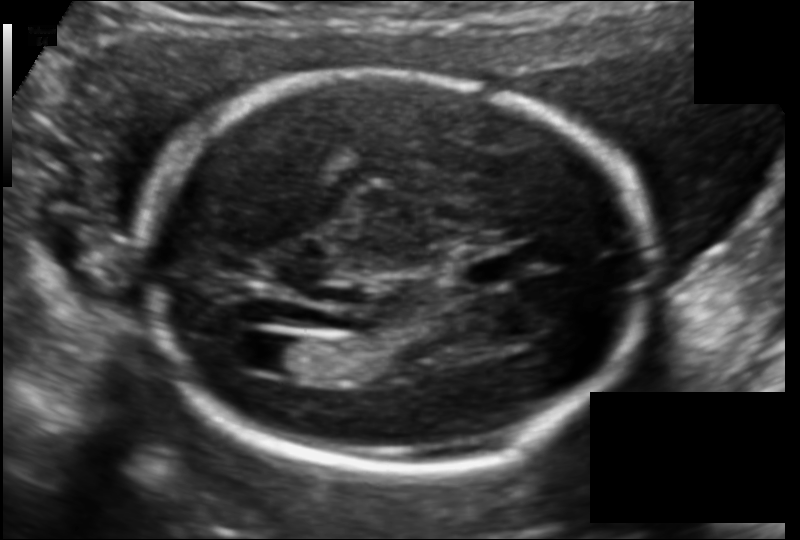
Estimate the fetal head circumference from this 2D ultrasound.

Head circumference: 177.8 mm (image width 97.5 mm).